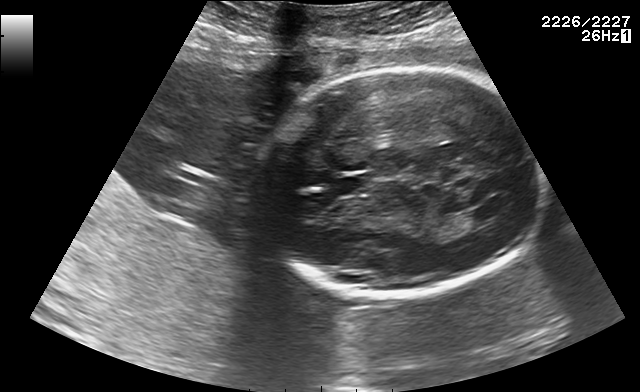
Fetal brain, trans-ventricular plane. Locate the lateral ventricle.

Lateral ventricle: [467,199,509,229]